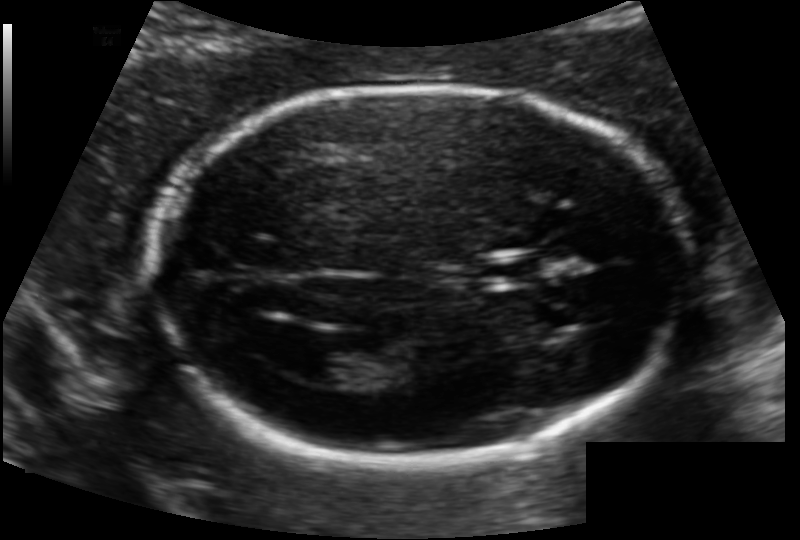
Fetal head ultrasound. Image width: 94.1 mm. Locate the fetal head and, if visible, the cavum septum pellucidum (CSP) and lateral ventricle (LV). Give bounding boxes as [x1,y1,x2,y2].

Head: [150,86,688,457]
CSP: [477,252,544,287]
Lateral ventricle: [294,345,364,387]